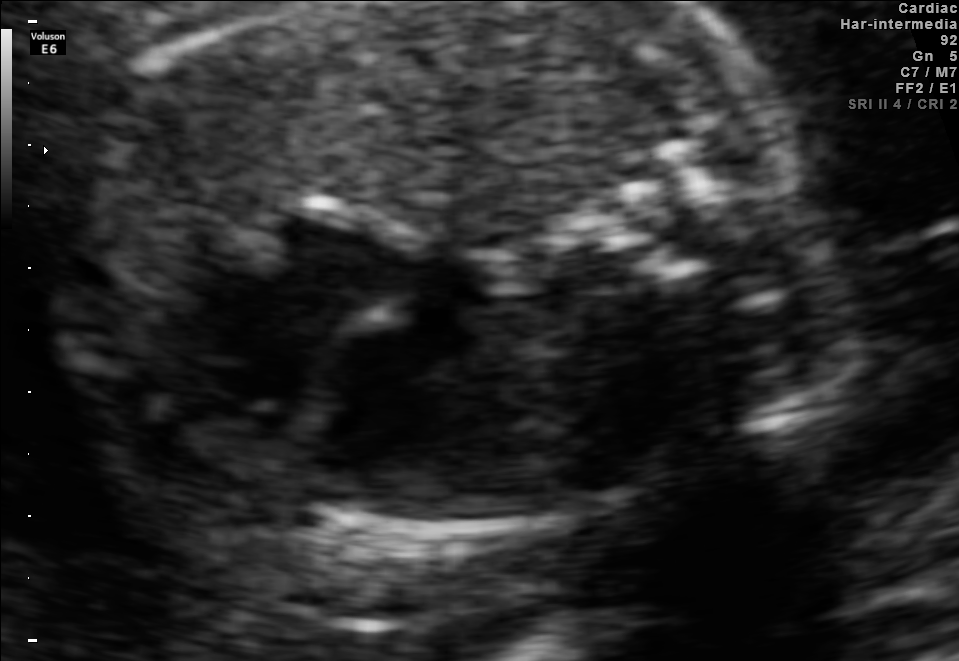
Identify the standard plane in this ultrasound image: fetal abdomen, fetal brain, fetal femur, fetal thorax, maternal cervix, or other. If it's fetal brain and one of the three standard brain planes (trans-thalamic, trans-cerebellum, trans-ventricular), name which.

Fetal thorax